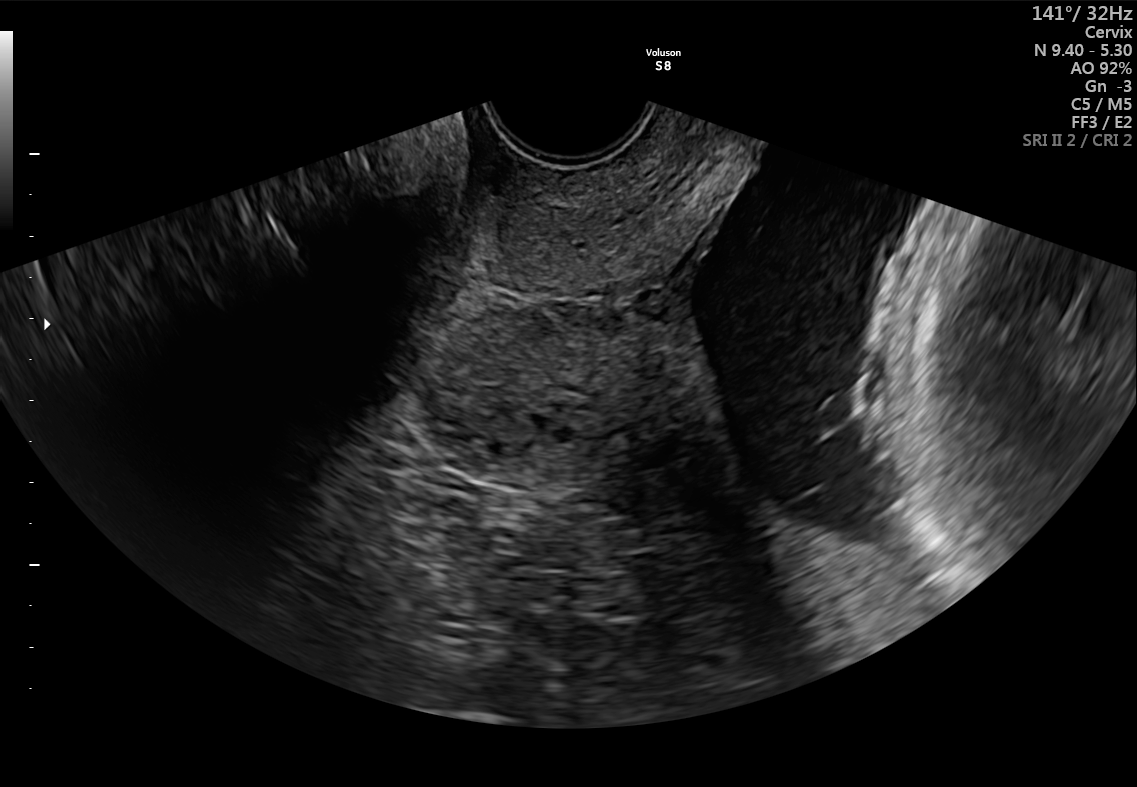
Identify the standard plane in this ultrasound image: fetal abdomen, fetal brain, fetal femur, fetal thorax, maternal cervix, or other. If it's fetal brain and one of the three standard brain planes (trans-thalamic, trans-cerebellum, trans-ventricular), name which.

Maternal cervix